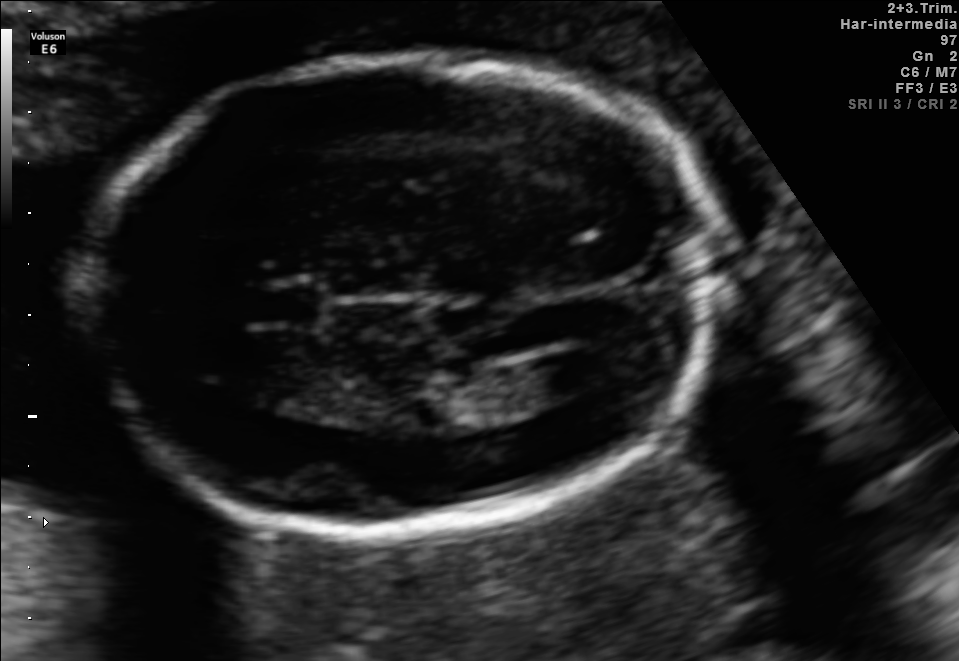
Fetal brain, trans-ventricular plane. Locate the fetal head.

Head: [67,49,742,548]